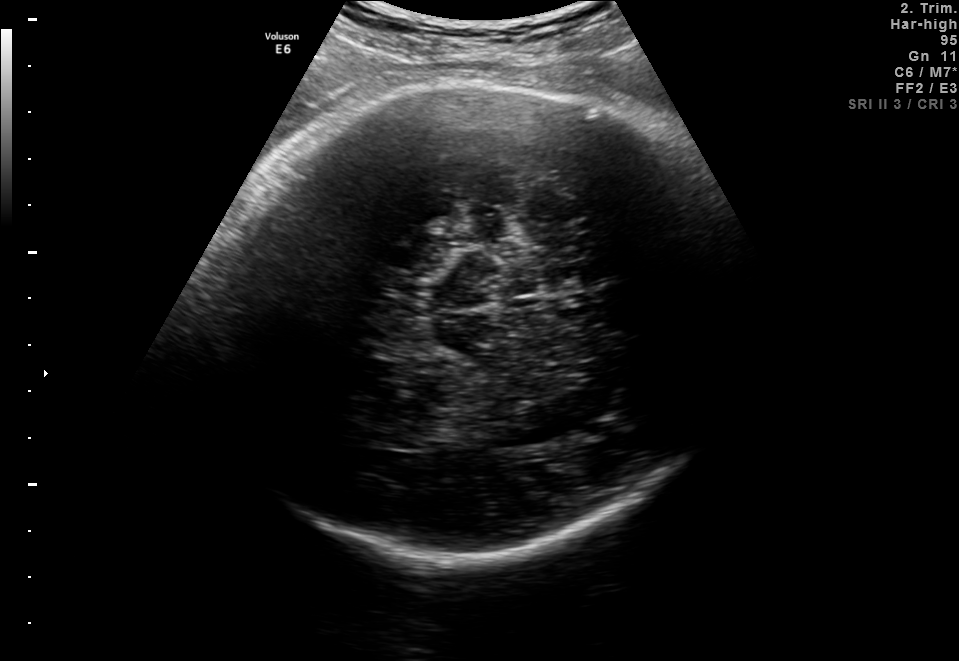
Fetal brain, trans-thalamic plane. Give [x1,y1,x2,y2] bounding boxes for each visible structure among: fetal head, CSP, LV.

Head: [202,83,739,554]